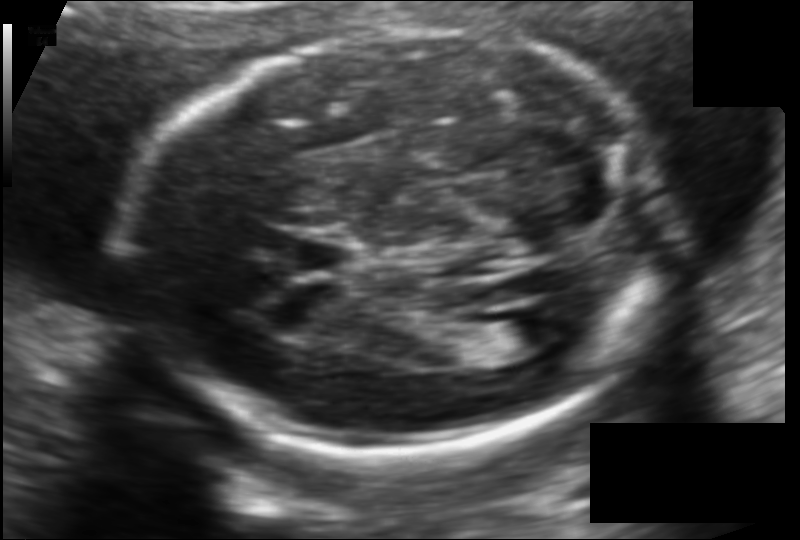
Fetal head ultrasound. Image width: 94.7 mm. Where is the fetal head?

Head bounding box: [131,32,666,457]